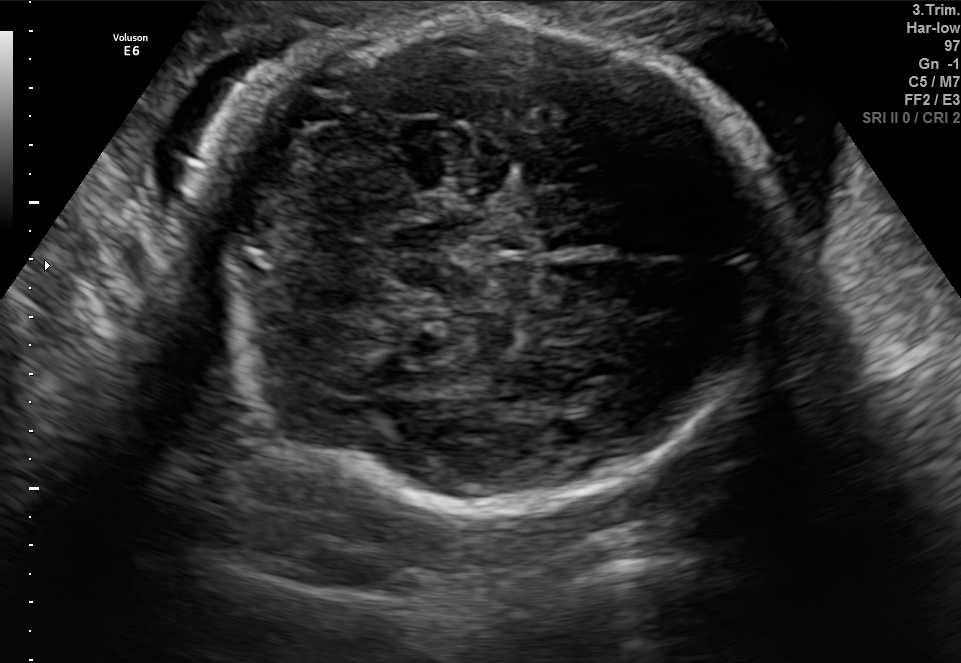
In this fetal brain, trans-cerebellum plane, give the bounding box of the fetal head.

[184,15,775,502]